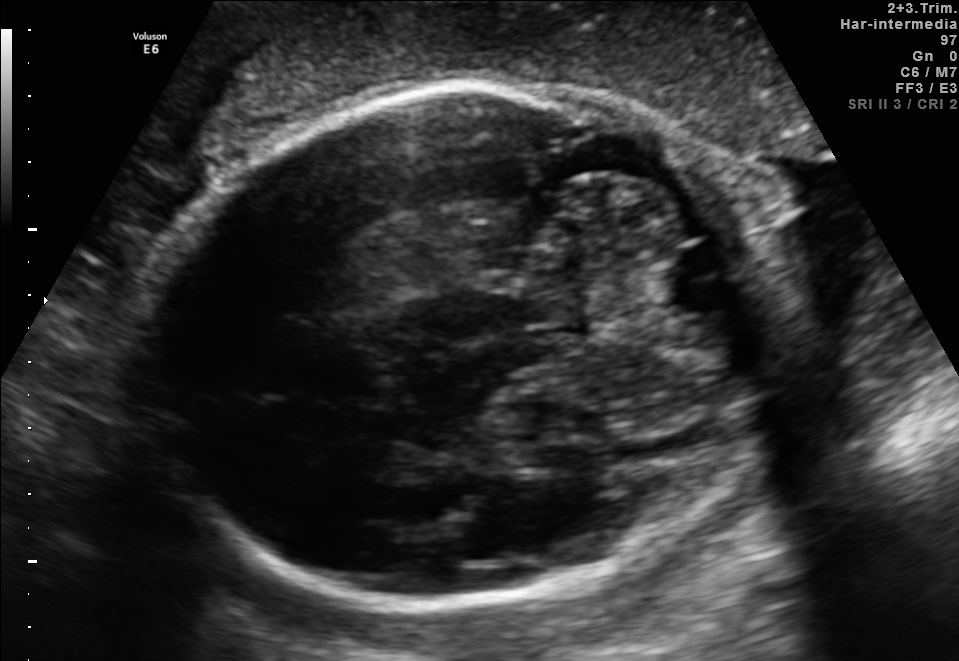
Fetal brain, trans-cerebellum plane. Where is the fetal head?

Head bounding box: [153,83,790,602]